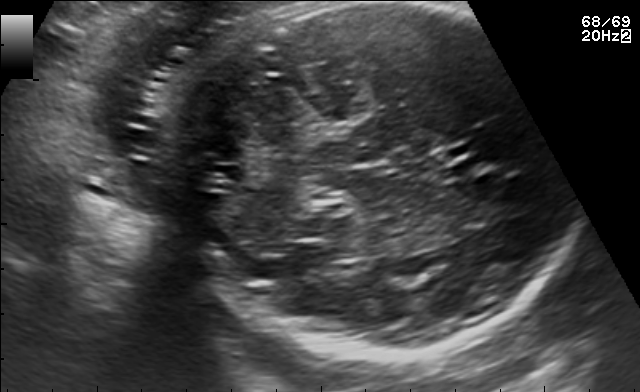
This is a 2D ultrasound frame. Does it show fetal abdomen, fetal brain, fetal femur, fetal thorax, maternal cervix, or other? If it's fetal brain and one of the three standard brain planes (trans-thalamic, trans-cerebellum, trans-ventricular), name which.

Fetal brain (trans-cerebellum plane)